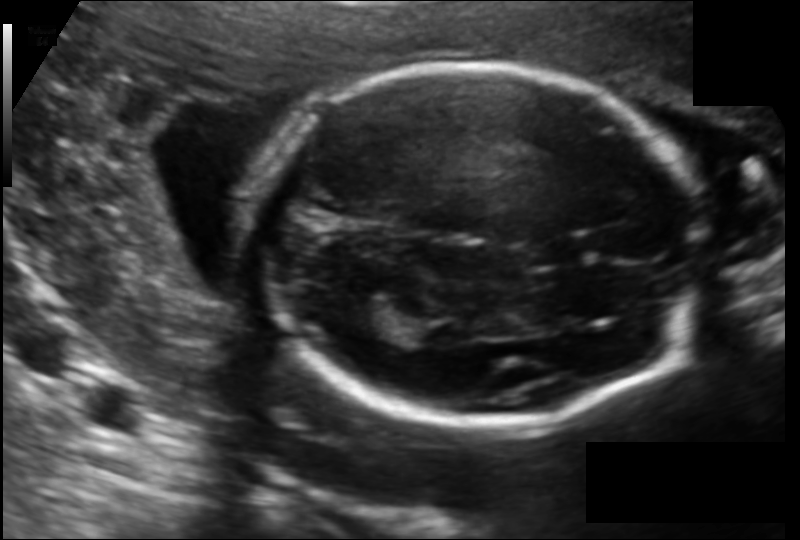
Estimate the fetal head circumference from this 2D ultrasound.

Head circumference: 170.3 mm (image width 103.2 mm).